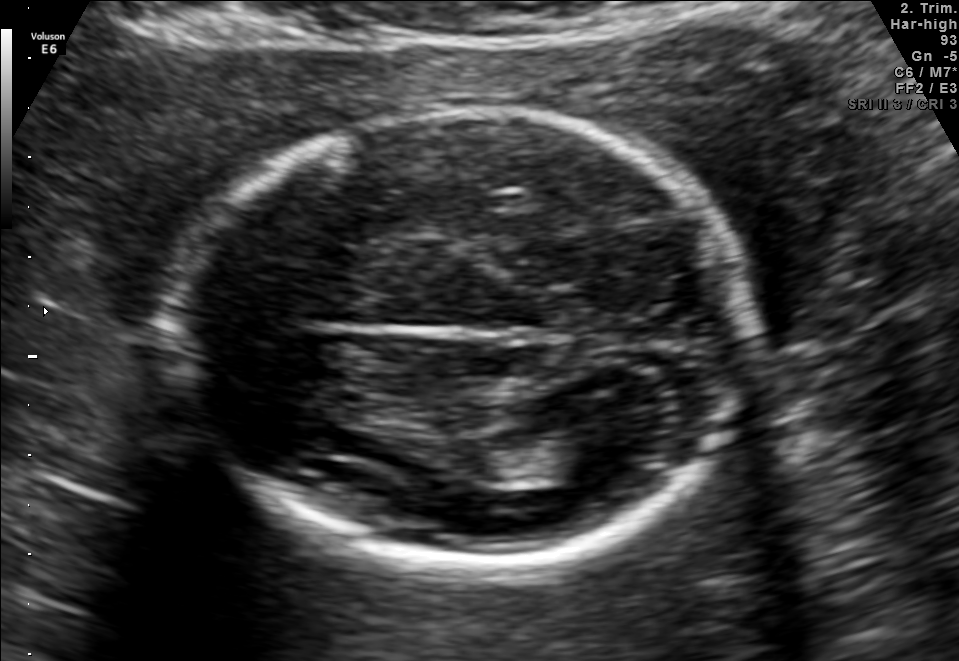
Fetal brain, trans-thalamic plane. Locate the fetal head and, if visible, the cavum septum pellucidum (CSP) and lateral ventricle (LV). Give bounding boxes as [x1,y1,x2,y2].

Head: [171,107,752,564]
Lateral ventricle: [520,427,635,489]